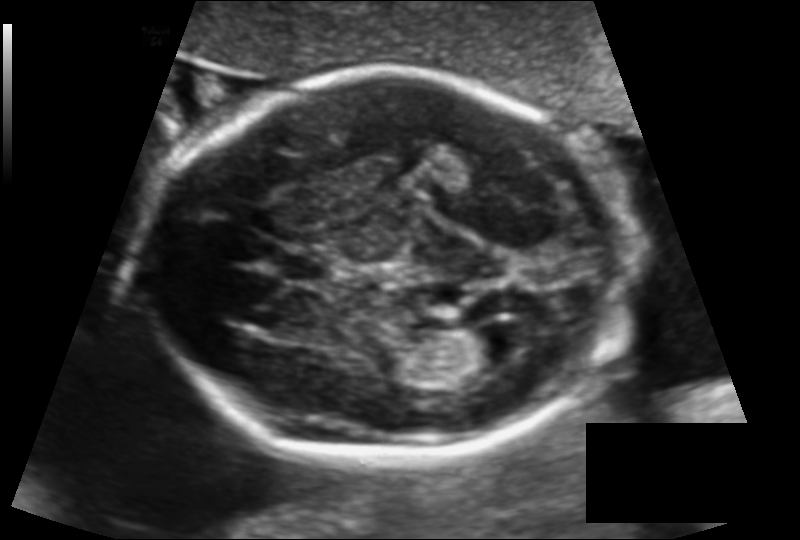
Fetal head ultrasound. Image width: 103.5 mm. Locate the fetal head and, if visible, the cavum septum pellucidum (CSP) and lateral ventricle (LV). Give bounding boxes as [x1,y1,x2,y2].

Head: [146,70,632,457]
CSP: [278,248,338,283]
Lateral ventricle: [454,317,531,375]